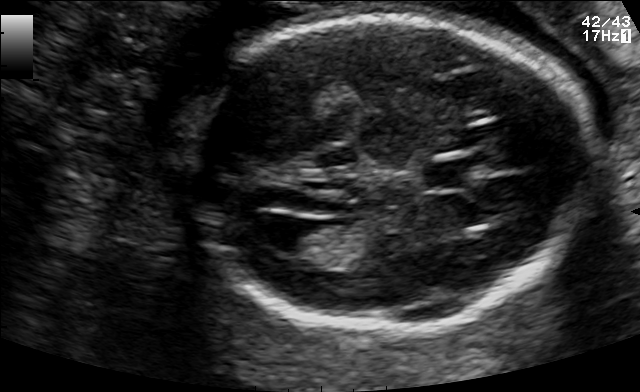
Fetal brain, trans-ventricular plane. Locate the lateral ventricle.

Lateral ventricle: [252,212,320,256]